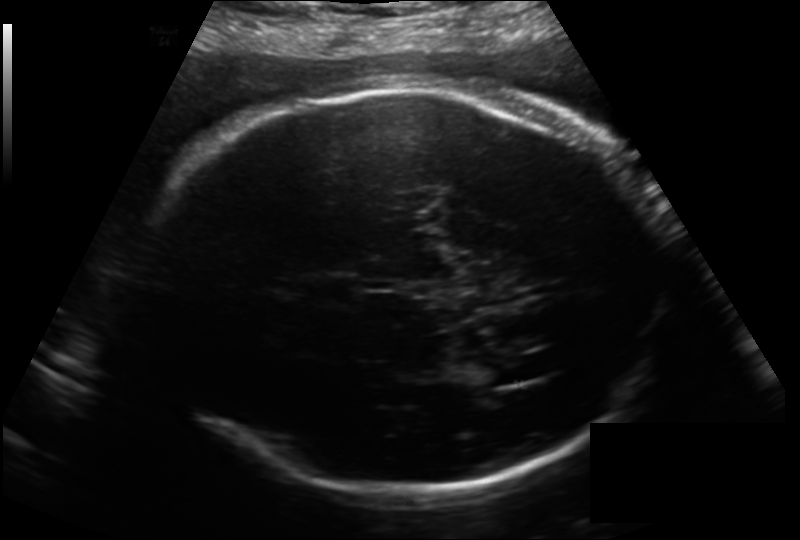
Fetal head ultrasound. Image width: 171.3 mm. Where is the cavum septum pellucidum?

CSP bounding box: [297,274,358,304]